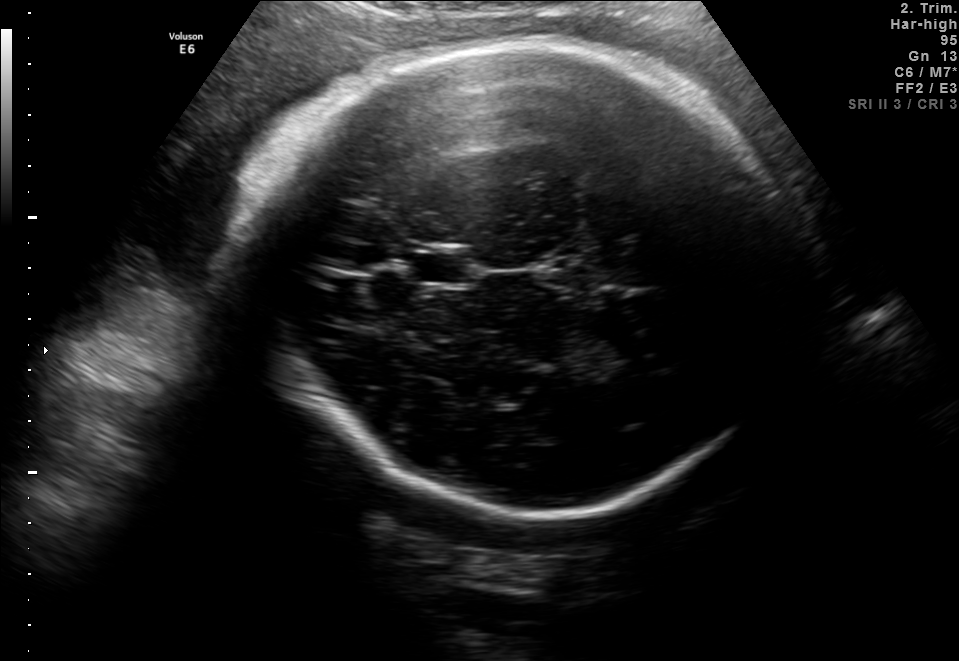
In this fetal brain, trans-thalamic plane, give the bounding box of the cavum septum pellucidum.

[414,250,471,283]